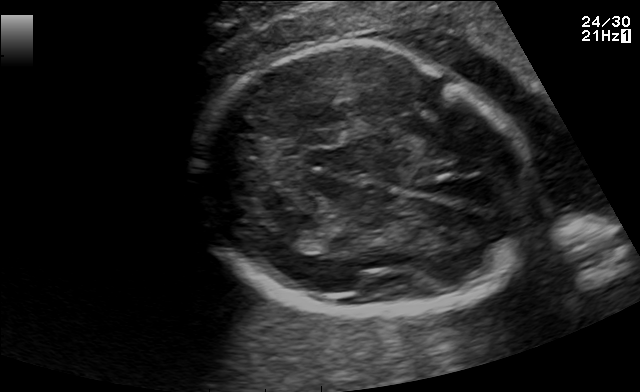
This is a 2D ultrasound frame. Does it show fetal abdomen, fetal brain, fetal femur, fetal thorax, maternal cervix, or other? If it's fetal brain and one of the three standard brain planes (trans-thalamic, trans-cerebellum, trans-ventricular), name which.

Fetal brain (trans-thalamic plane)